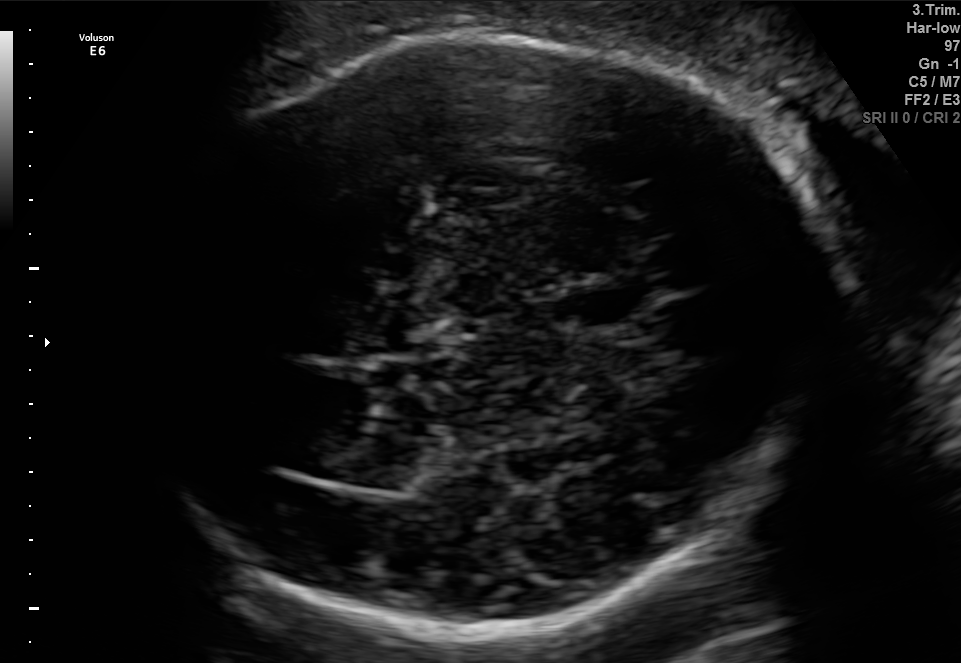
In this fetal brain, trans-thalamic plane, give the bounding box of the cavum septum pellucidum.

[549,273,655,336]